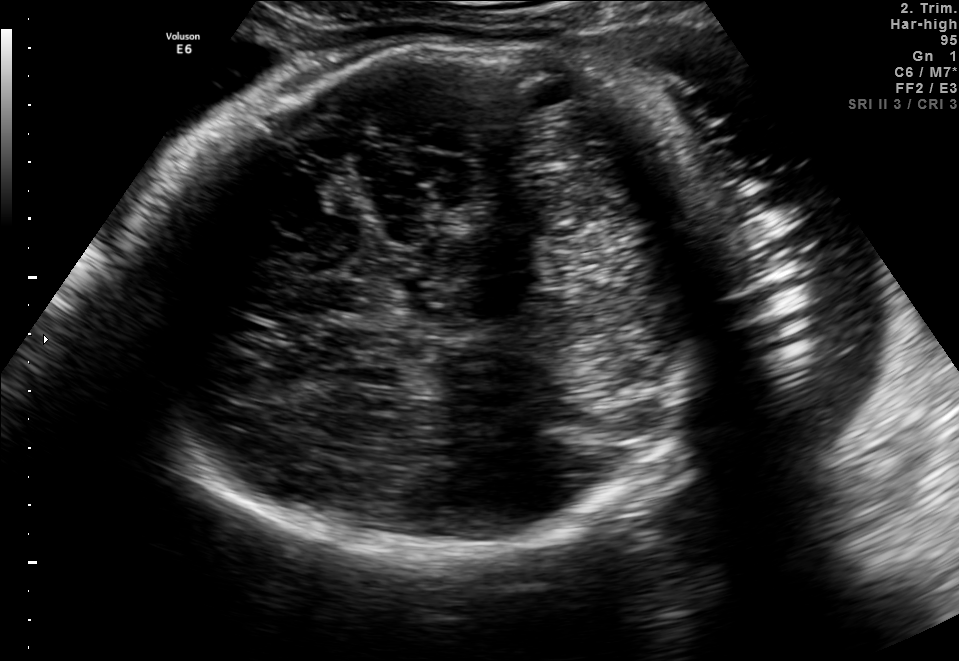
Fetal brain, trans-thalamic plane. Locate the fetal head.

Head: [129,35,796,560]